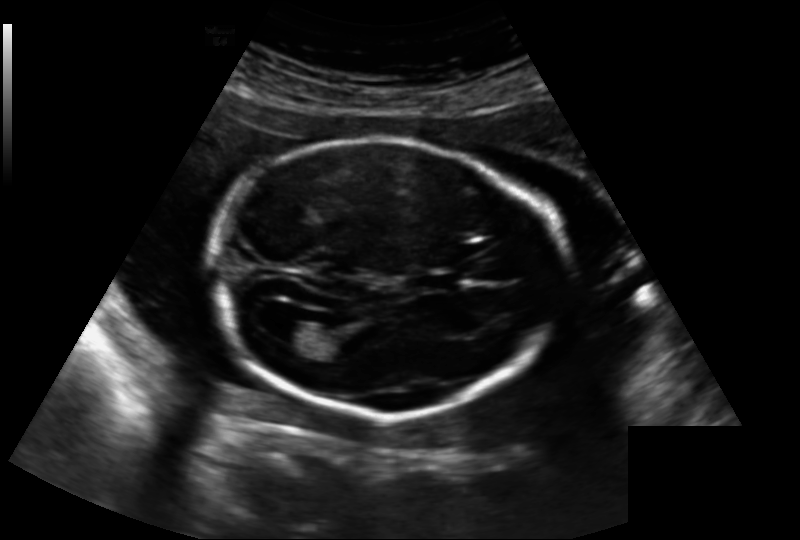
Measure the fetal head circumference shown in this ultrasound image. Image width: 150.3 mm.

Head circumference: 193.1 mm.